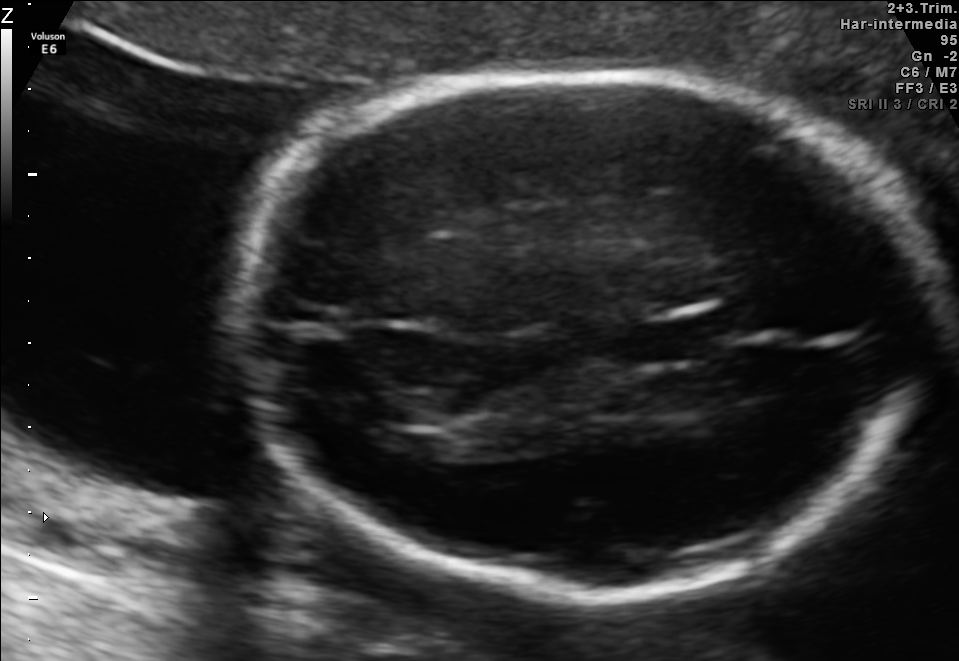
Fetal brain, trans-thalamic plane. Where is the cavum septum pellucidum?

CSP bounding box: [631,312,725,369]